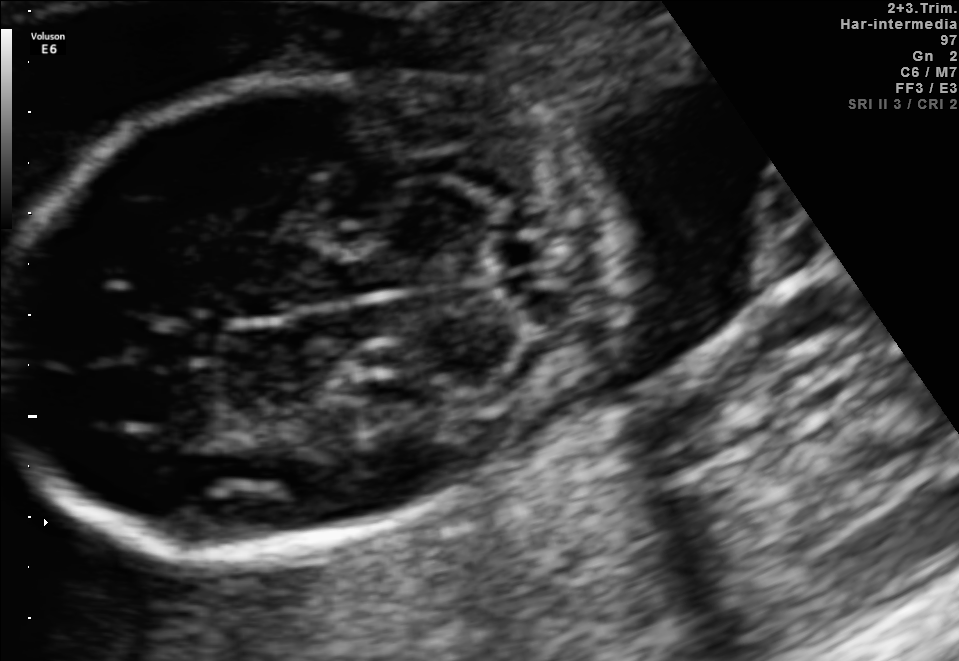
Fetal brain, trans-cerebellum plane. Where is the fetal head?

Head bounding box: [3,71,612,550]